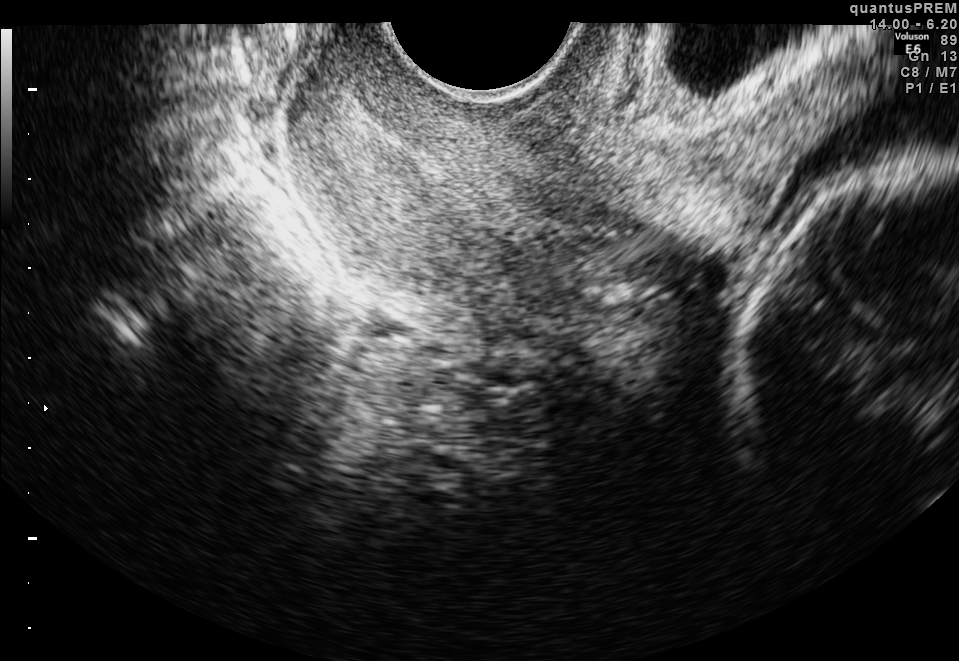
This is a 2D ultrasound frame. Does it show fetal abdomen, fetal brain, fetal femur, fetal thorax, maternal cervix, or other? If it's fetal brain and one of the three standard brain planes (trans-thalamic, trans-cerebellum, trans-ventricular), name which.

Maternal cervix